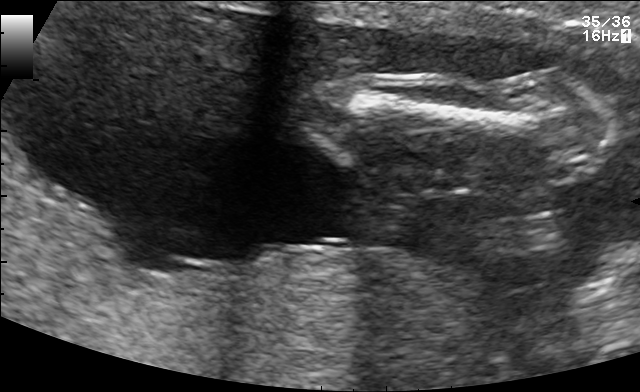
This is a 2D ultrasound frame. Does it show fetal abdomen, fetal brain, fetal femur, fetal thorax, maternal cervix, or other? If it's fetal brain and one of the three standard brain planes (trans-thalamic, trans-cerebellum, trans-ventricular), name which.

Fetal femur